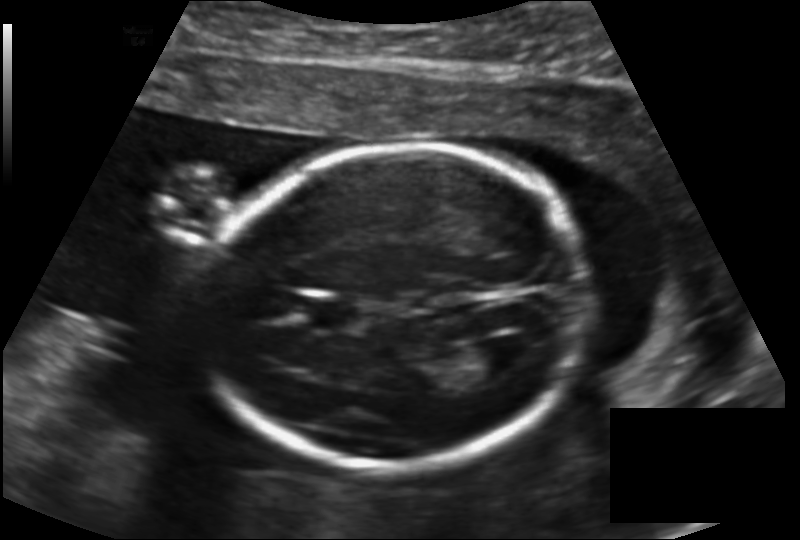
In this fetal head ultrasound, give the bounding box of the fetal head. Image width: 117.6 mm.

[203,144,584,468]